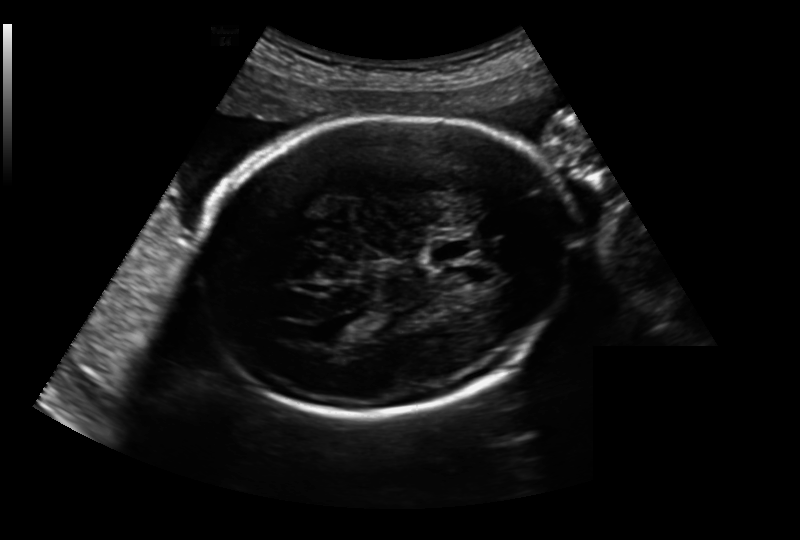
Fetal head ultrasound. Image width: 170.6 mm. Where is the fetal head?

Head bounding box: [193,117,576,413]